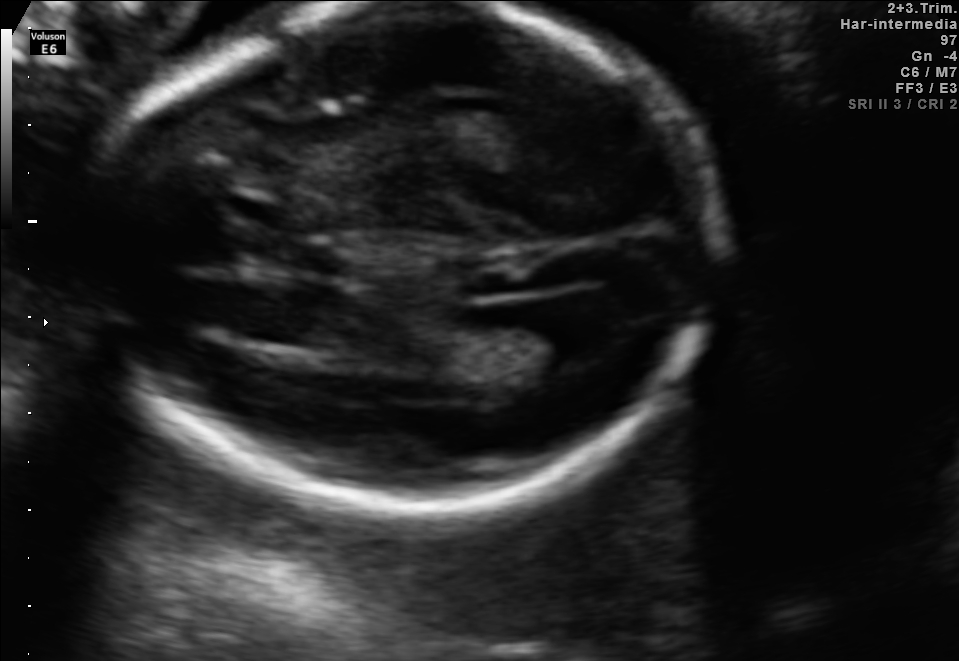
In this fetal brain, trans-ventricular plane, give the bounding box of the fetal head.

[74,1,741,526]